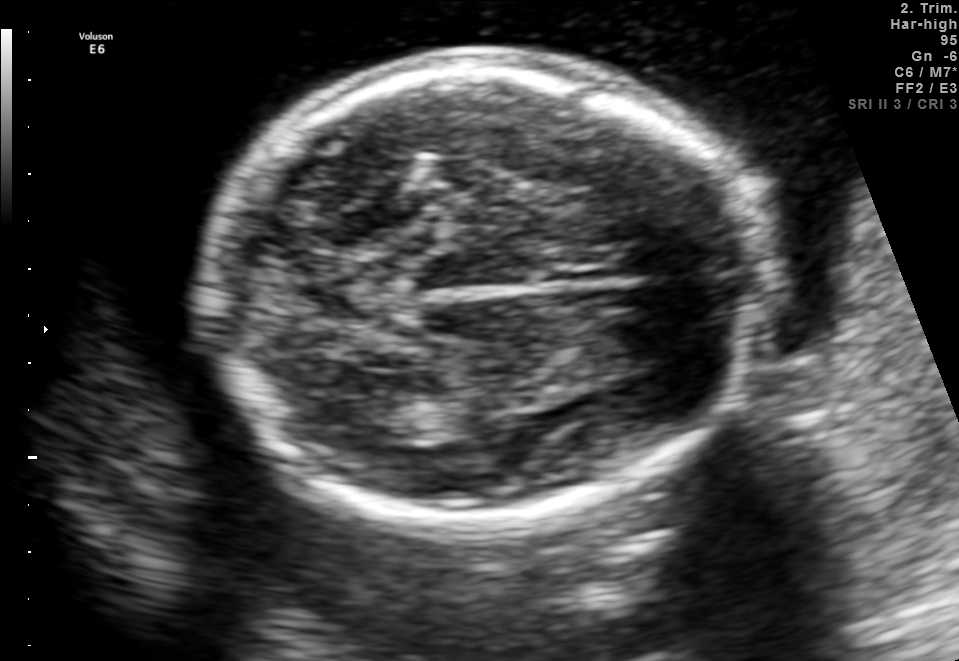
Fetal brain, trans-thalamic plane. Give [x1,y1,x2,y2] bounding boxes for each visible structure among: fetal head, CSP, LV.

Head: [207,56,766,517]
Lateral ventricle: [328,395,391,432]